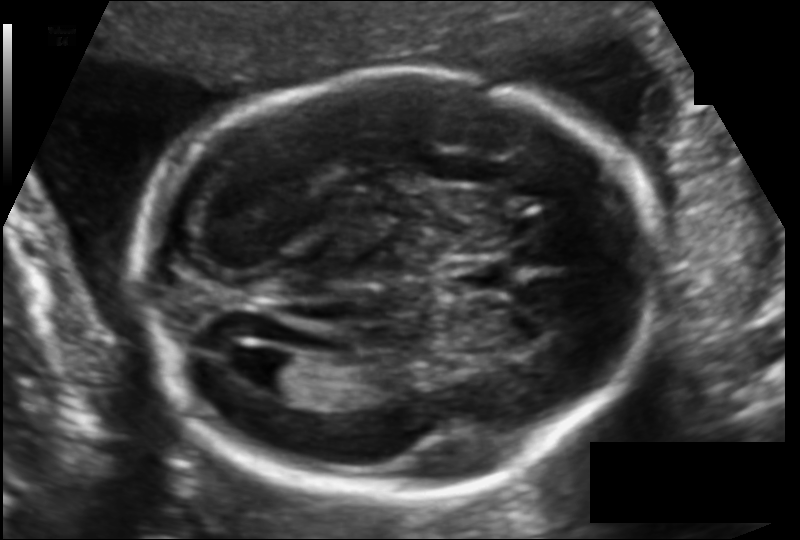
Fetal head ultrasound. Image width: 97.1 mm. Where is the lateral ventricle?

Lateral ventricle bounding box: [246,345,309,394]